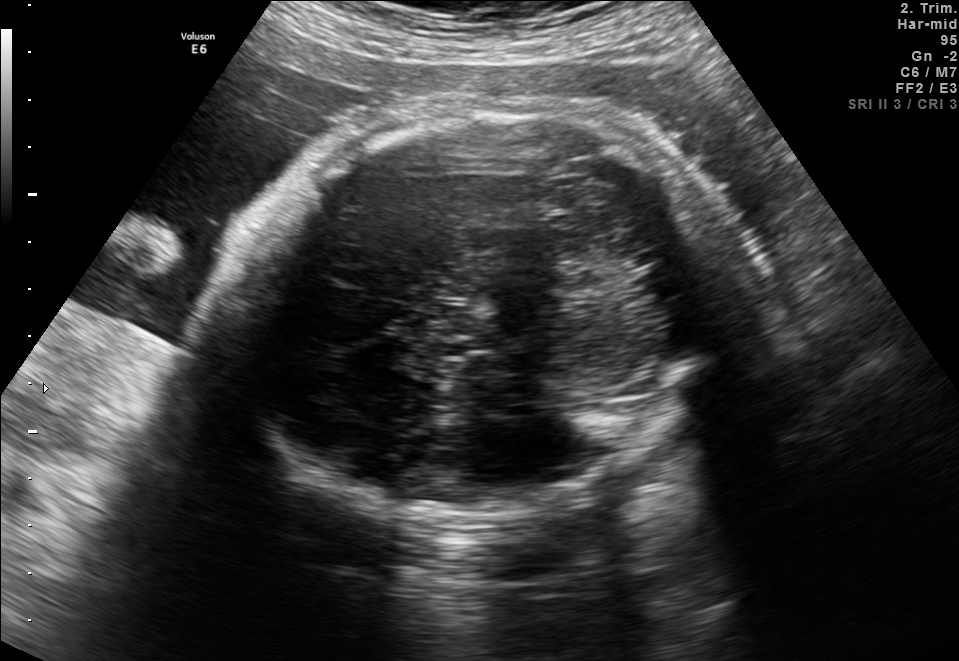
In this fetal brain, trans-cerebellum plane, give the bounding box of the fetal head.

[240,103,729,518]